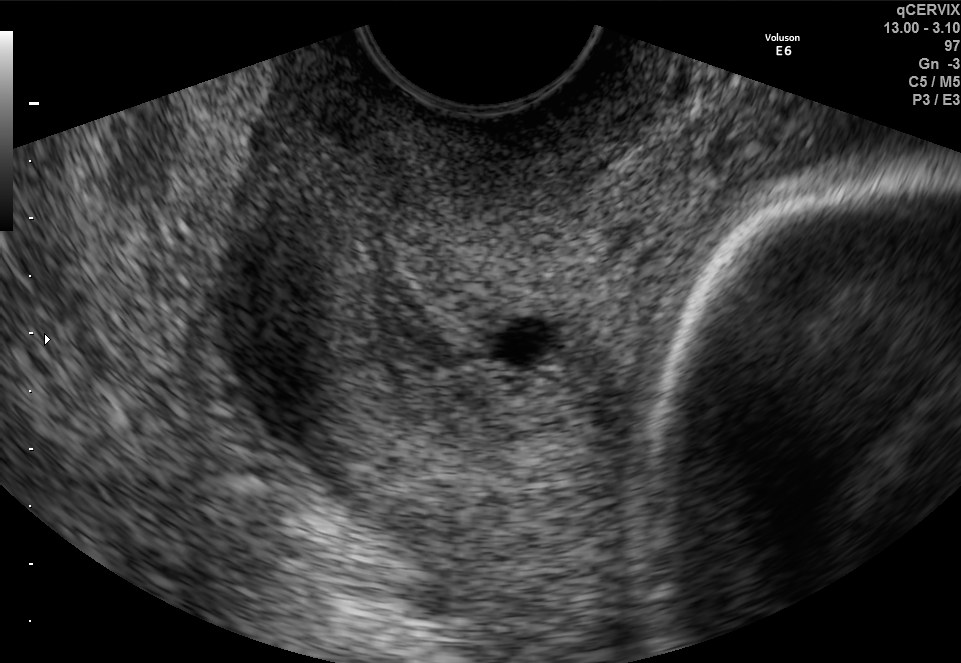
Identify the standard plane in this ultrasound image: fetal abdomen, fetal brain, fetal femur, fetal thorax, maternal cervix, or other. If it's fetal brain and one of the three standard brain planes (trans-thalamic, trans-cerebellum, trans-ventricular), name which.

Maternal cervix